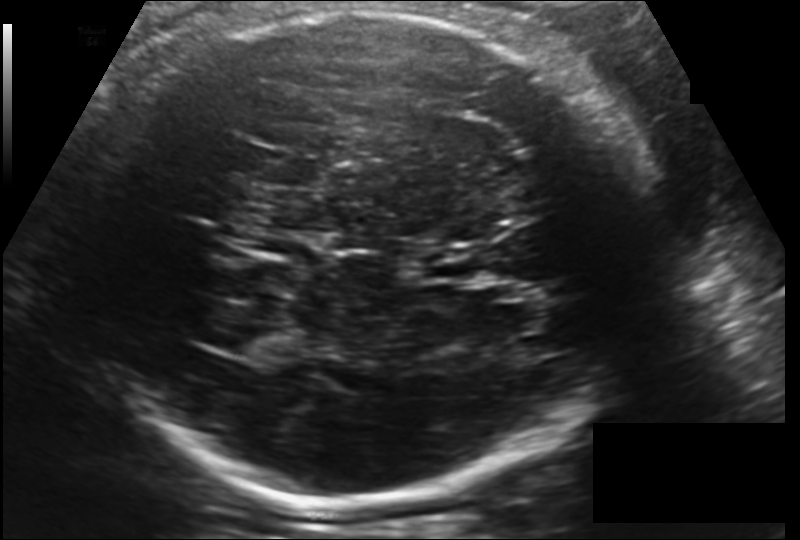
Estimate the fetal head circumference from this 2D ultrasound. Image width: 145.0 mm.

Head circumference: 308.5 mm.